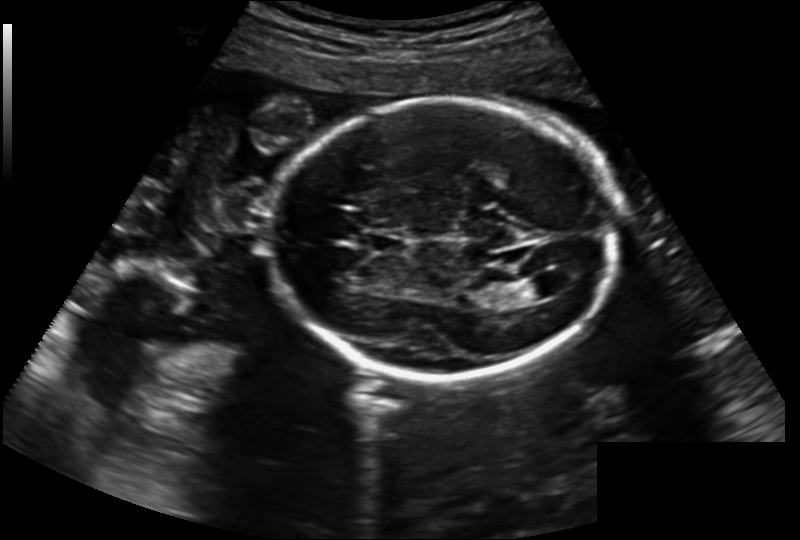
Fetal head ultrasound. Image width: 161.7 mm. Where is the lateral ventricle?

Lateral ventricle bounding box: [519,272,561,304]